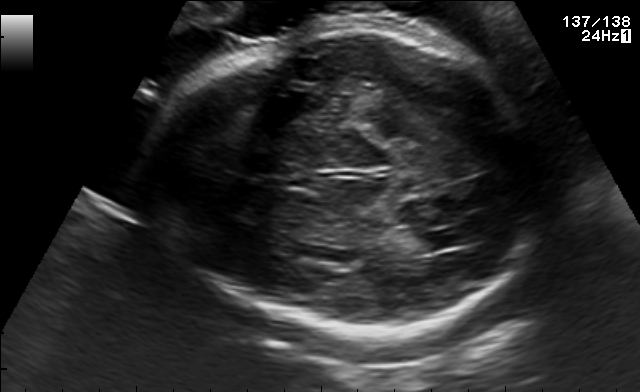
In this fetal brain, trans-thalamic plane, give the bounding box of the lateral ventricle.

[411,224,474,255]